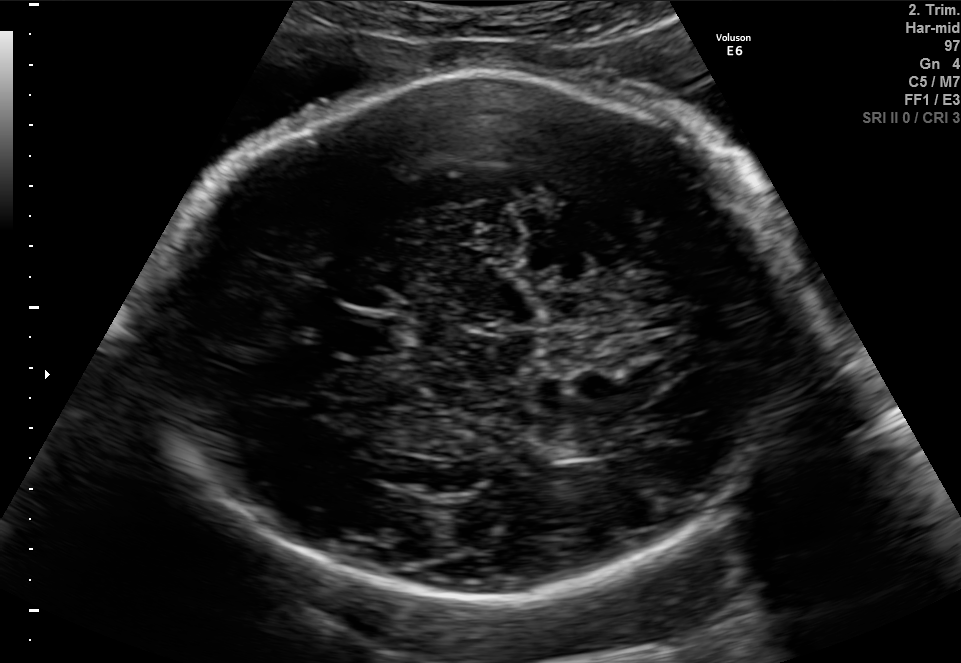
Fetal brain, trans-thalamic plane. Locate the cavum septum pellucidum.

CSP: [341,314,397,355]